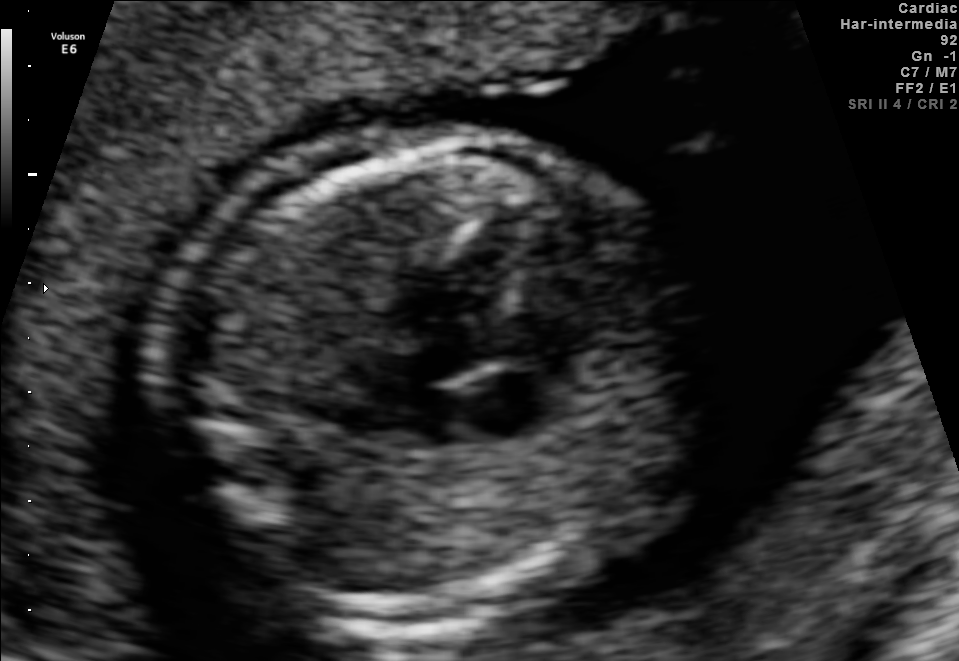
Which standard ultrasound plane is shown: fetal abdomen, fetal brain, fetal femur, fetal thorax, maternal cervix, or other? If it's fetal brain and one of the three standard brain planes (trans-thalamic, trans-cerebellum, trans-ventricular), name which.

Fetal thorax